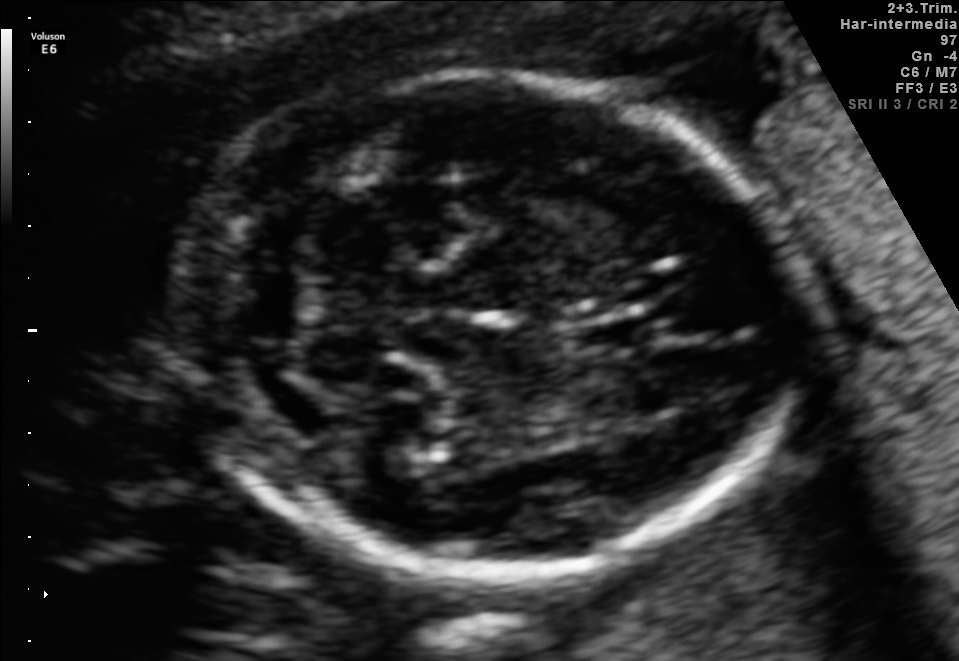
Fetal brain, trans-cerebellum plane. Where is the fetal head?

Head bounding box: [177,73,788,574]